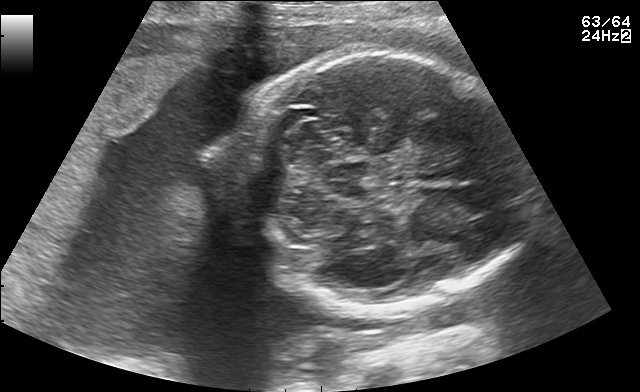
In this fetal brain, trans-cerebellum plane, give bounding boxes for the head outline, cavum septum pellucidum (CSP), and lateral ventricle (LV), where visible.

Head: [234,54,521,313]